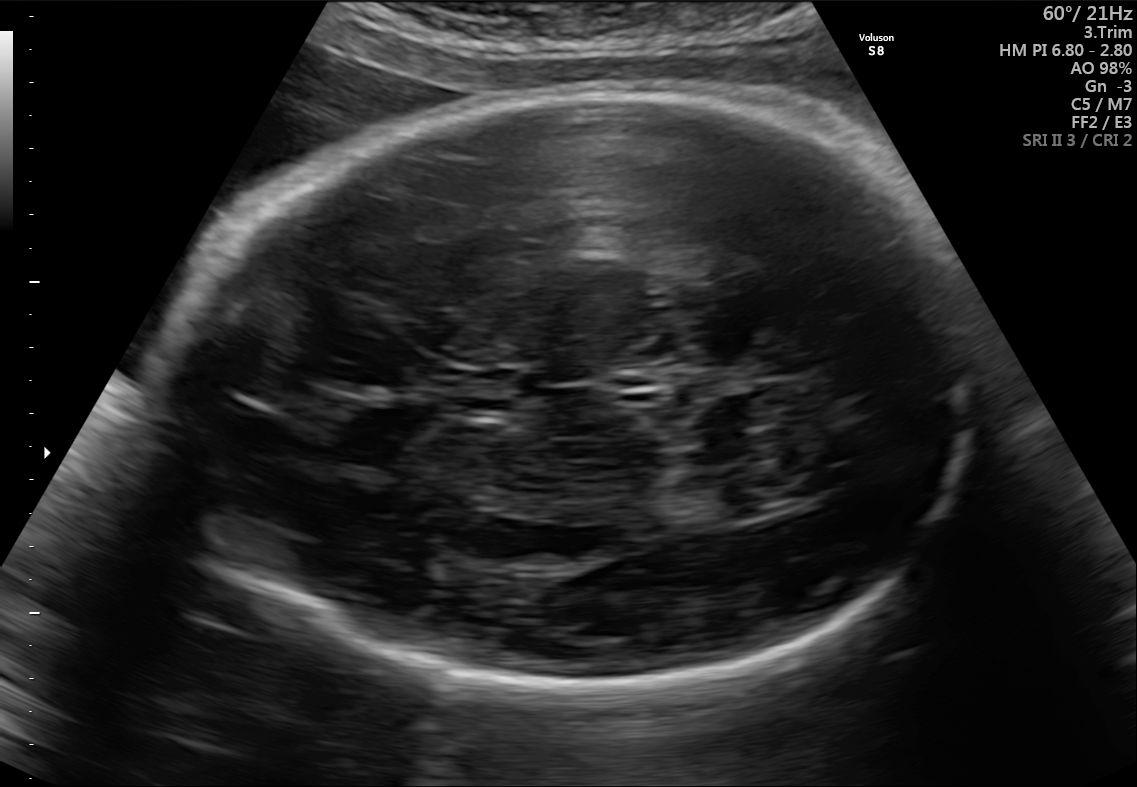
Fetal brain, trans-thalamic plane. Give [x1,y1,x2,y2] bounding boxes for each visible structure among: fetal head, CSP, LV.

Head: [161,94,978,705]